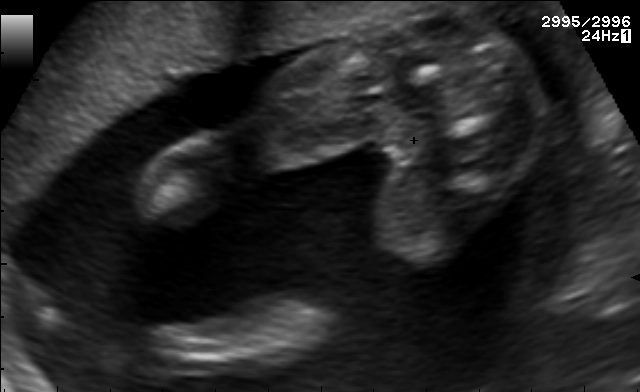
Identify the standard plane in this ultrasound image: fetal abdomen, fetal brain, fetal femur, fetal thorax, maternal cervix, or other. If it's fetal brain and one of the three standard brain planes (trans-thalamic, trans-cerebellum, trans-ventricular), name which.

Other